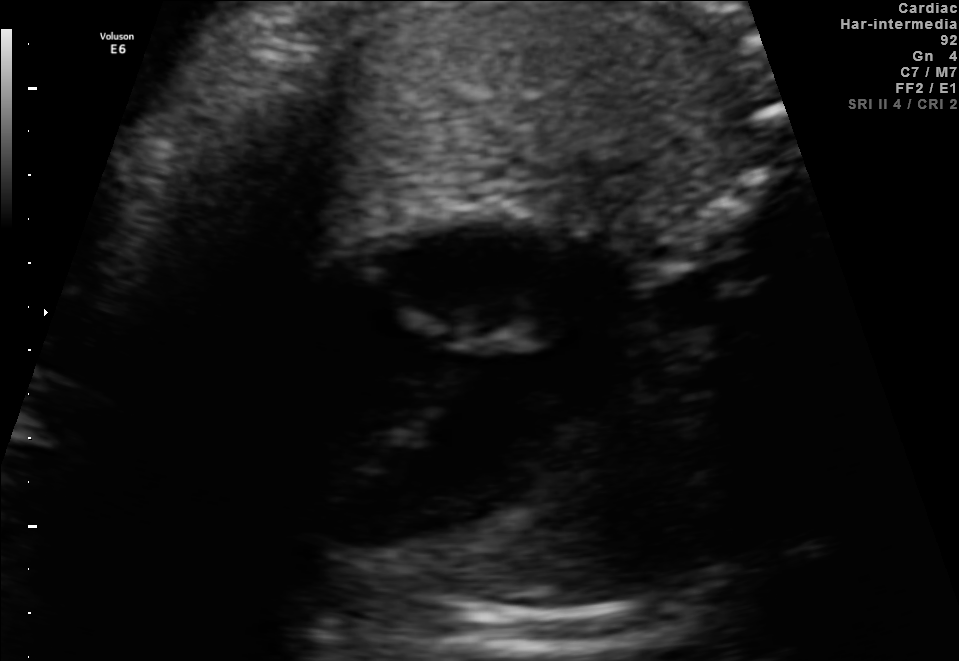
Identify the standard plane in this ultrasound image: fetal abdomen, fetal brain, fetal femur, fetal thorax, maternal cervix, or other. If it's fetal brain and one of the three standard brain planes (trans-thalamic, trans-cerebellum, trans-ventricular), name which.

Fetal thorax